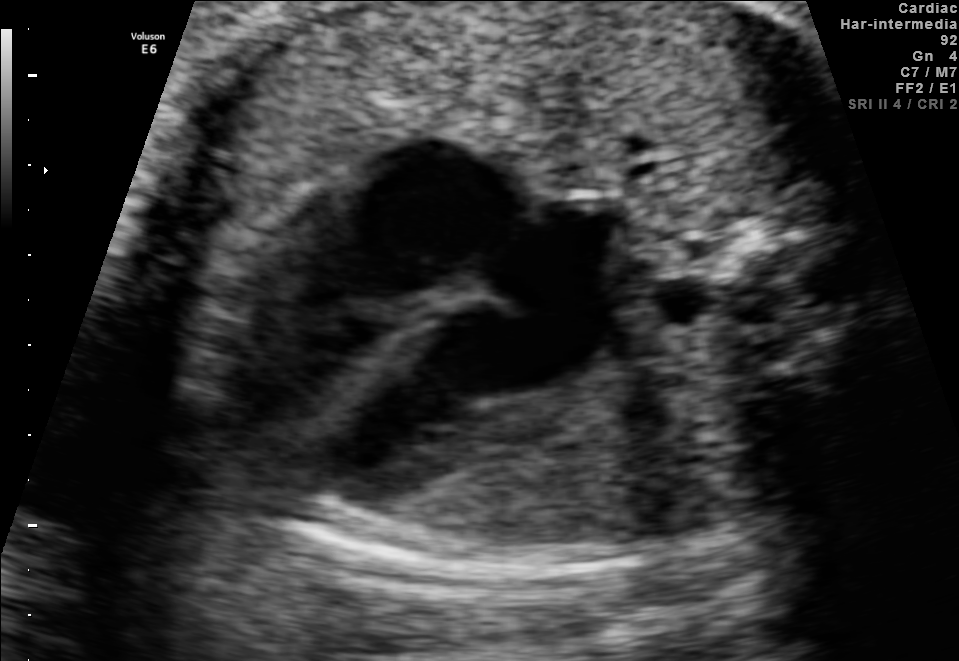
Classify this ultrasound image as one of these — fetal abdomen, fetal brain, fetal femur, fetal thorax, maternal cervix, or other. If it's fetal brain and one of the three standard brain planes (trans-thalamic, trans-cerebellum, trans-ventricular), name which.

Fetal thorax